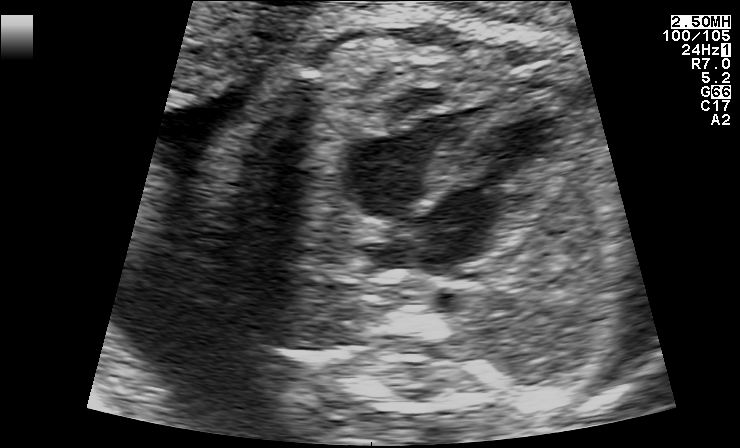
This is a 2D ultrasound frame. Does it show fetal abdomen, fetal brain, fetal femur, fetal thorax, maternal cervix, or other? If it's fetal brain and one of the three standard brain planes (trans-thalamic, trans-cerebellum, trans-ventricular), name which.

Fetal thorax